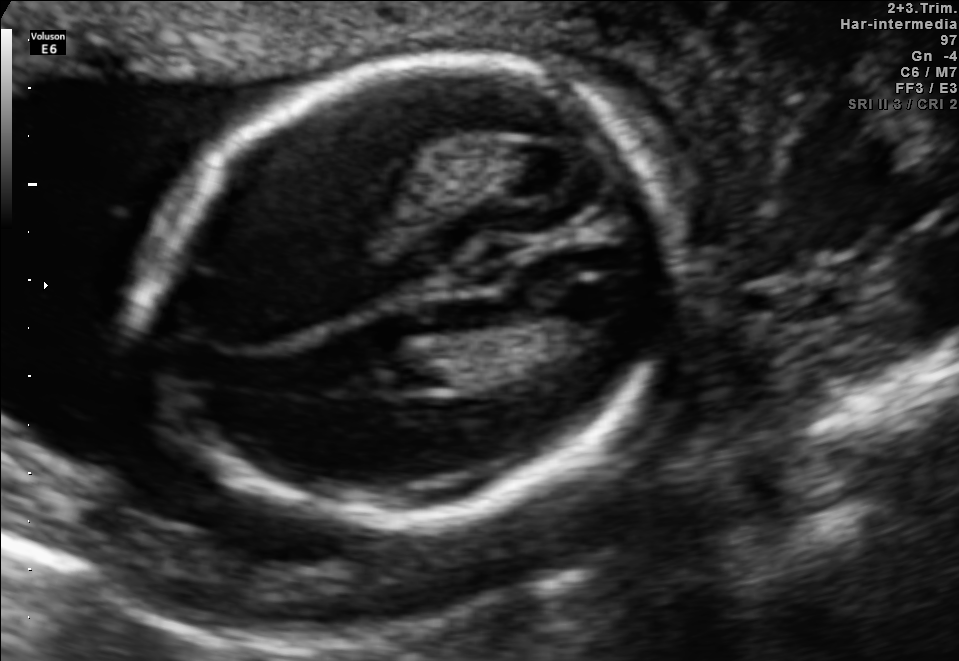
In this fetal brain, trans-thalamic plane, give the bounding box of the fetal head.

[140,63,677,526]